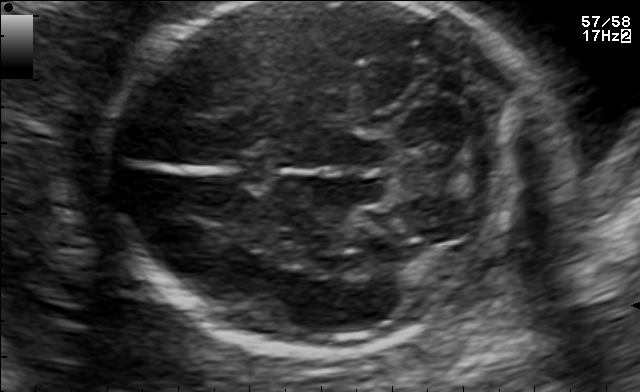
In this fetal brain, trans-cerebellum plane, give the bounding box of the fetal head.

[102,2,511,358]